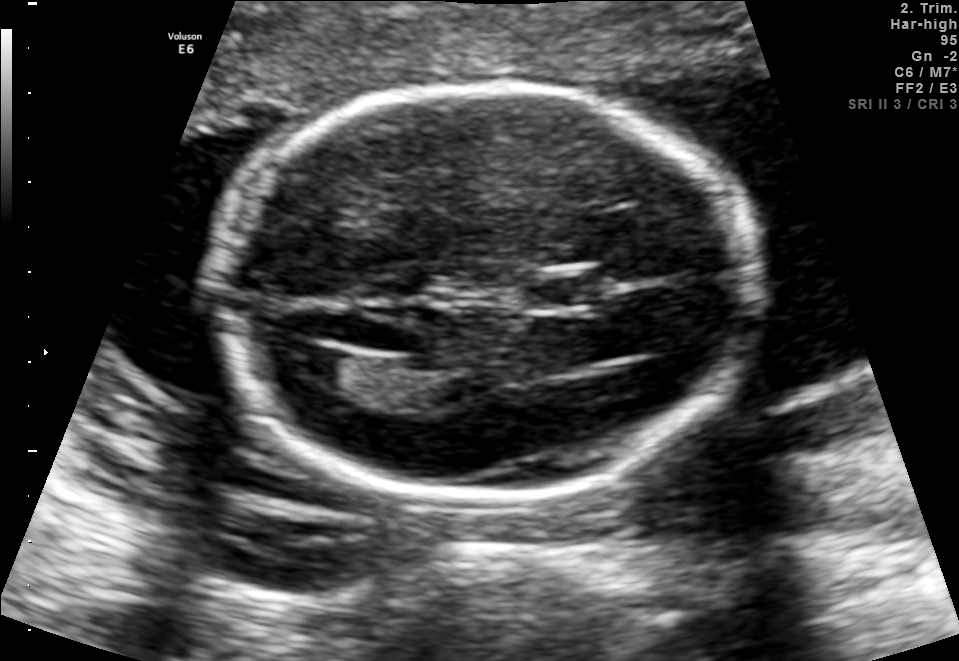
Fetal brain, trans-ventricular plane. Locate the fetal head and, if visible, the cavum septum pellucidum (CSP) and lateral ventricle (LV). Give bounding boxes as [x1,y1,x2,y2].

Head: [210,79,769,514]
CSP: [521,274,621,309]
Lateral ventricle: [276,341,358,391]